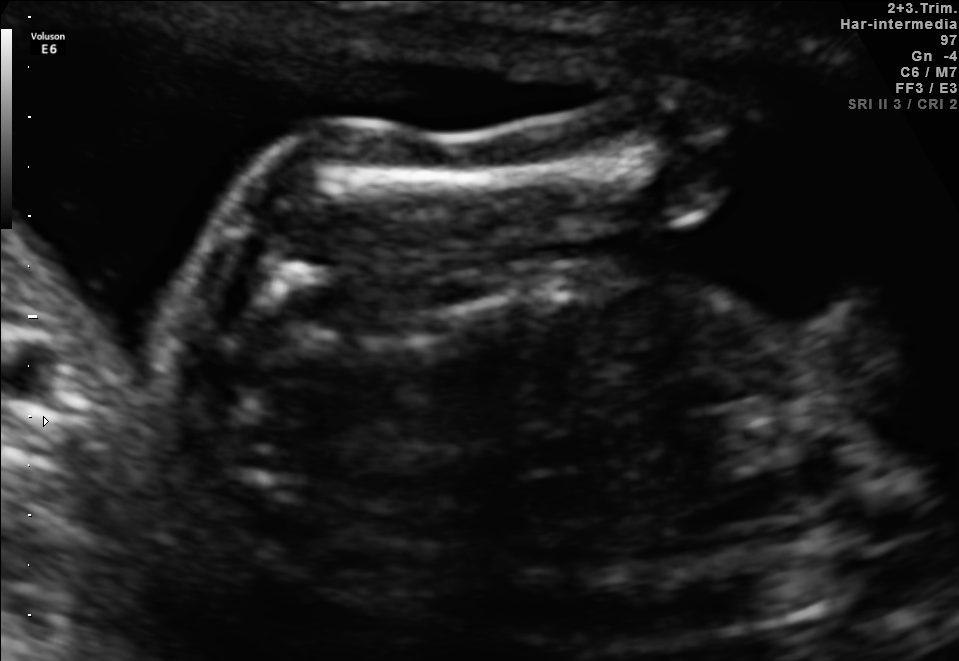
Which standard ultrasound plane is shown: fetal abdomen, fetal brain, fetal femur, fetal thorax, maternal cervix, or other? If it's fetal brain and one of the three standard brain planes (trans-thalamic, trans-cerebellum, trans-ventricular), name which.

Other